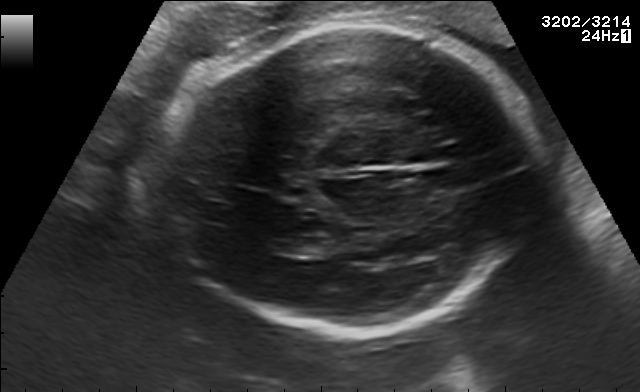
Fetal brain, trans-thalamic plane. Where is the lateral ventricle?

Lateral ventricle bounding box: [271,237,332,255]